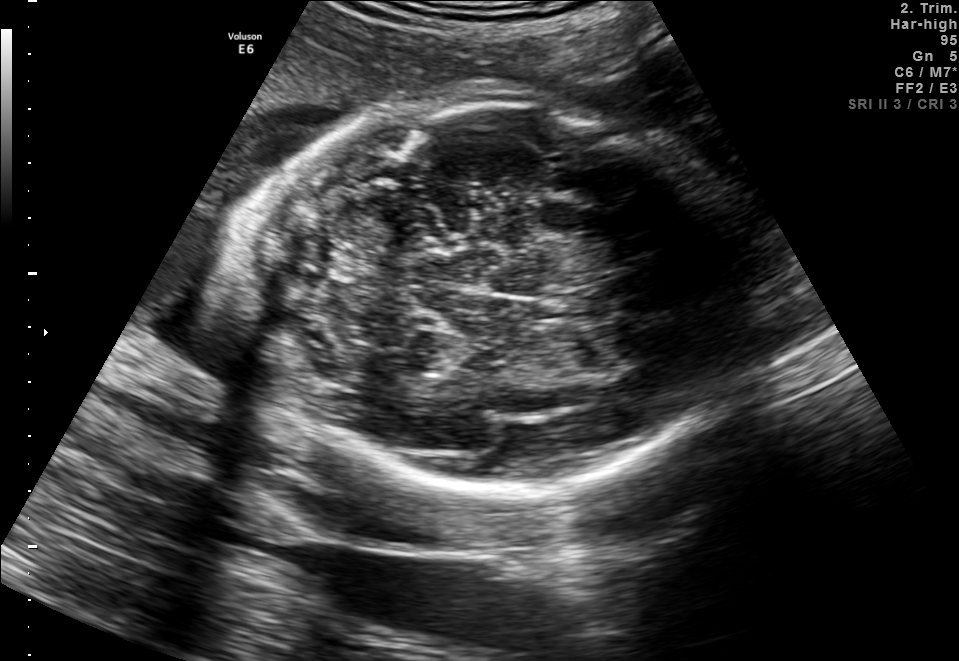
In this fetal brain, trans-thalamic plane, give bounding boxes for the head outline, cavum septum pellucidum (CSP), and lateral ventricle (LV), where visible.

Head: [225,93,758,494]